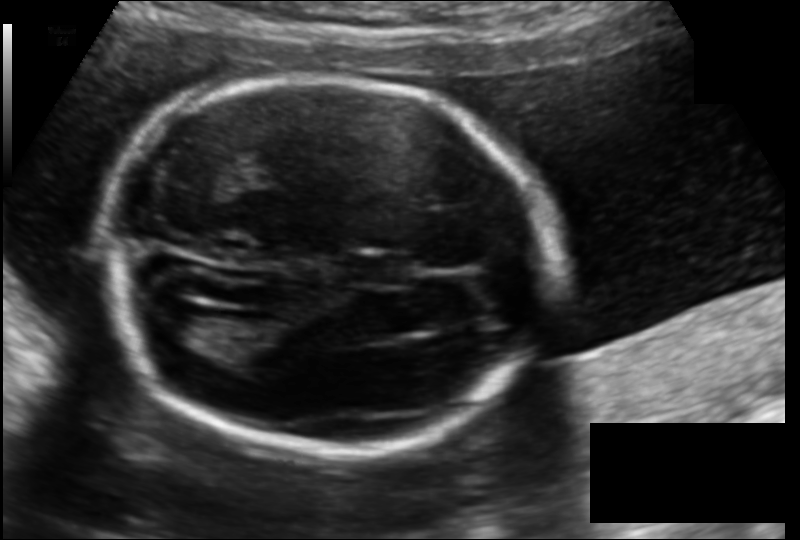
Fetal head ultrasound. Image width: 107.8 mm. Where is the fetal head?

Head bounding box: [99,76,549,449]